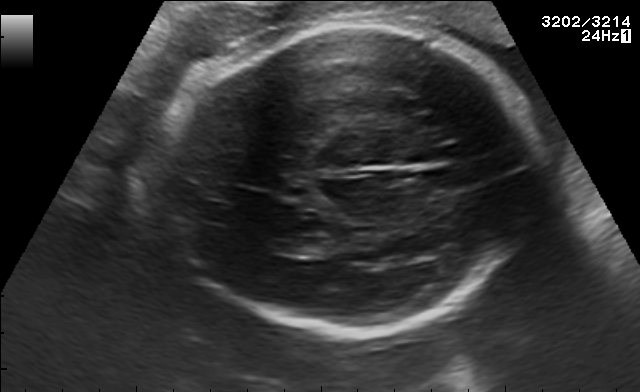
In this fetal brain, trans-thalamic plane, give the bounding box of the fetal head.

[157,23,535,337]